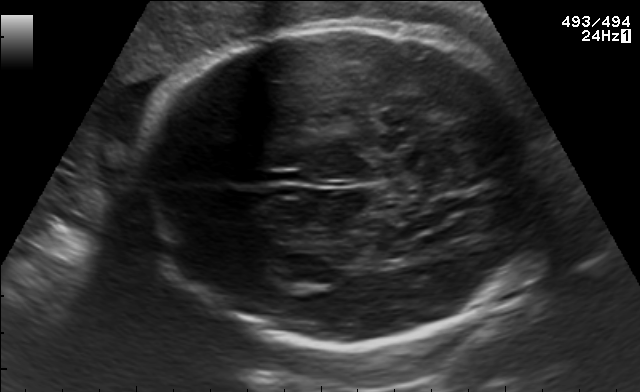
Fetal brain, trans-thalamic plane. Locate the fetal head and, if visible, the cavum septum pellucidum (CSP) and lateral ventricle (LV). Give bounding boxes as [x1,y1,x2,y2].

Head: [133,22,548,348]
Lateral ventricle: [277,255,331,283]